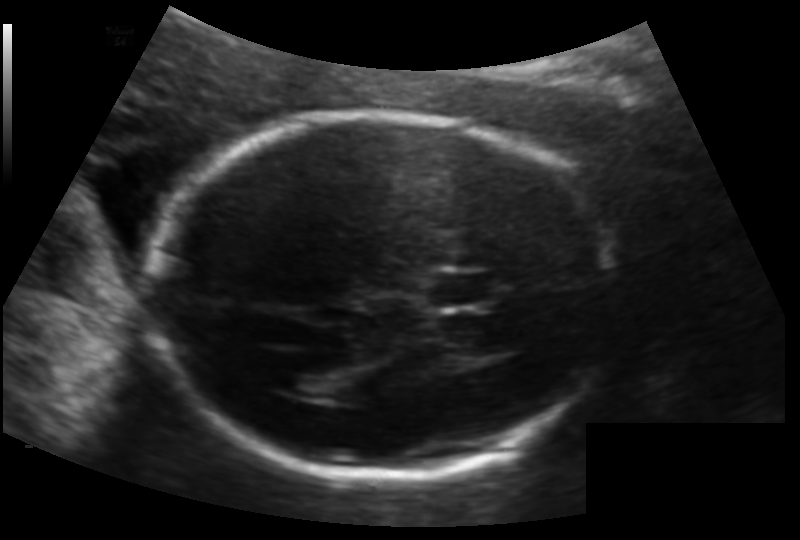
Fetal head ultrasound. Image width: 106.4 mm. Locate the fetal head.

Head: [157,113,618,481]